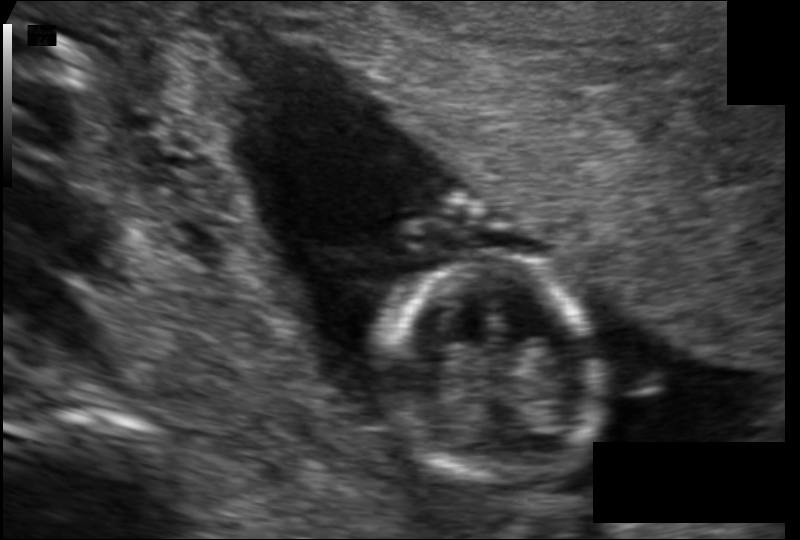
Fetal head ultrasound. Image width: 87.7 mm. Give [x1,y1,x2,y2] bounding boxes for each visible structure among: fetal head, CSP, LV.

Head: [381,255,596,483]